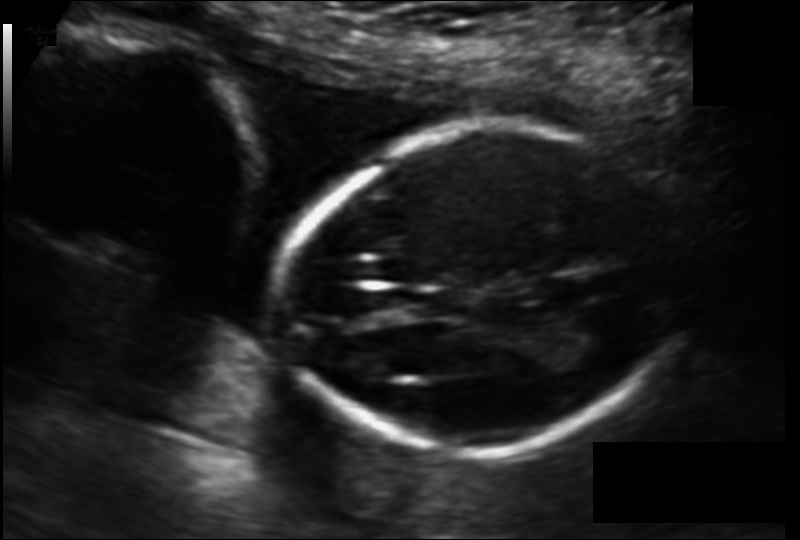
Fetal head ultrasound. Image width: 102.9 mm. Locate the fetal head.

Head: [274,123,676,453]